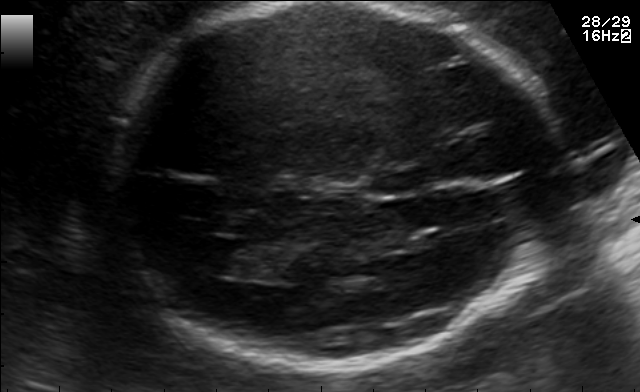
Fetal brain, trans-ventricular plane. Locate the fetal head and, if visible, the cavum septum pellucidum (CSP) and lateral ventricle (LV). Give bounding boxes as [x1,y1,x2,y2].

Head: [89,2,581,378]
CSP: [371,168,425,198]
Lateral ventricle: [181,235,253,277]